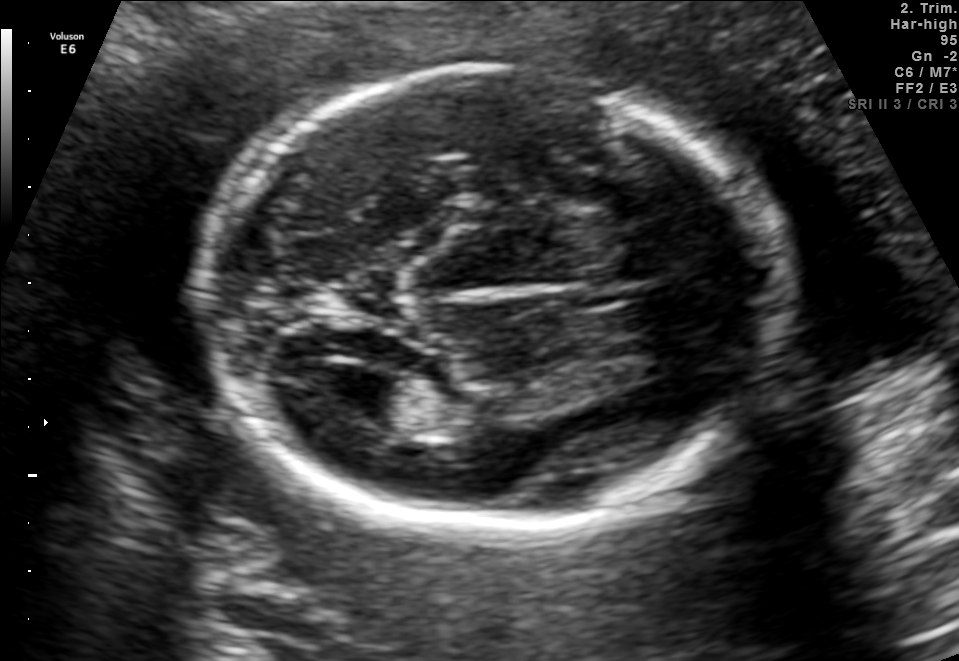
Fetal brain, trans-ventricular plane. Where is the lateral ventricle?

Lateral ventricle bounding box: [314,361,409,430]